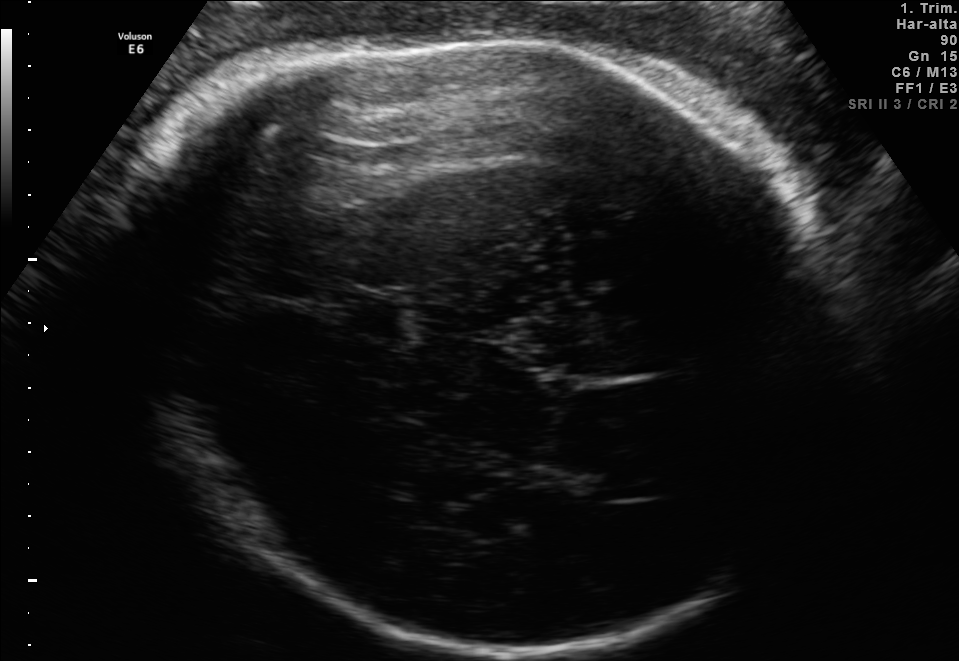
In this fetal brain, trans-thalamic plane, give bounding boxes for the head outline, cavum septum pellucidum (CSP), and lateral ventricle (LV), where visible.

Head: [133,33,846,652]
CSP: [335,290,404,339]
Lateral ventricle: [563,460,663,503]